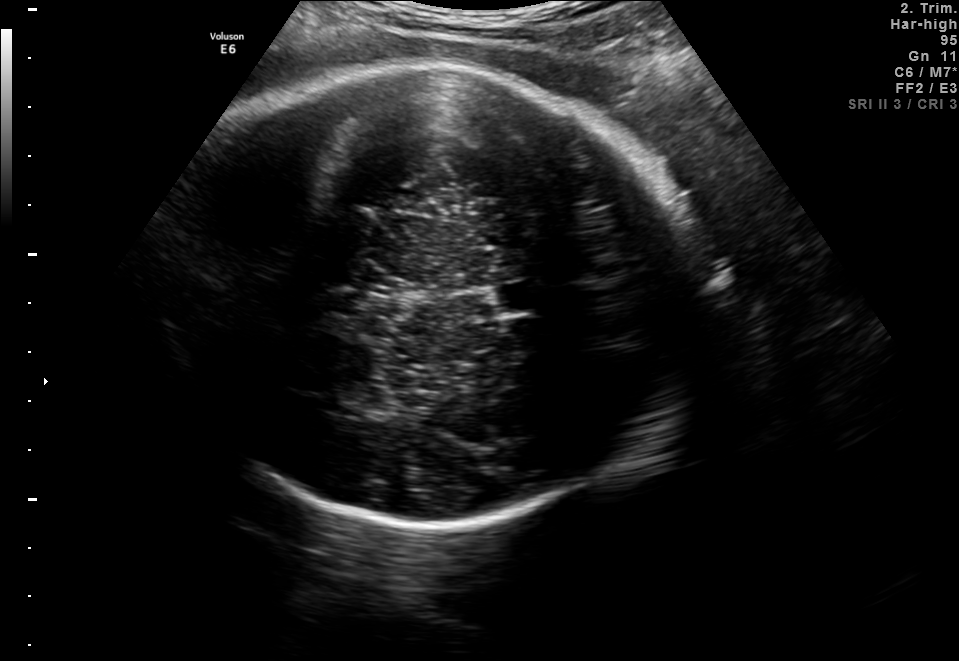
Fetal brain, trans-thalamic plane. Locate the cavum septum pellucidum.

CSP: [490,278,555,318]